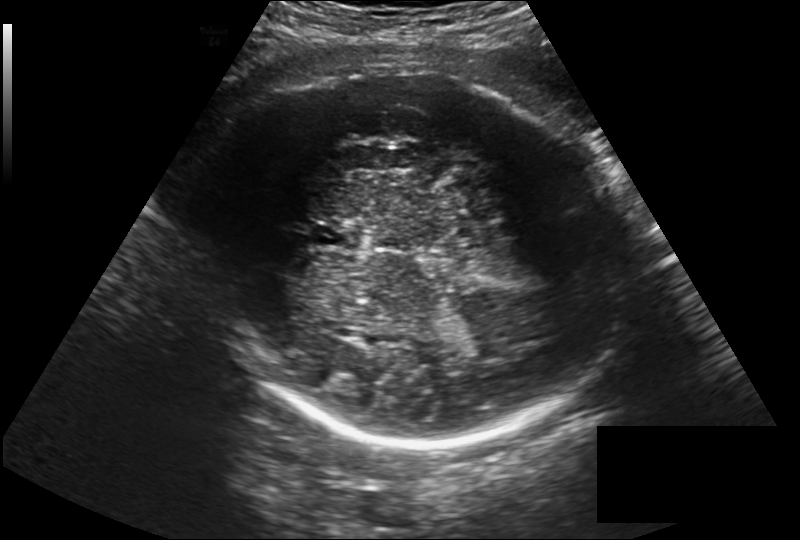
Estimate the fetal head circumference from this 2D ultrasound. Image width: 205.7 mm.

Head circumference: 335.0 mm.